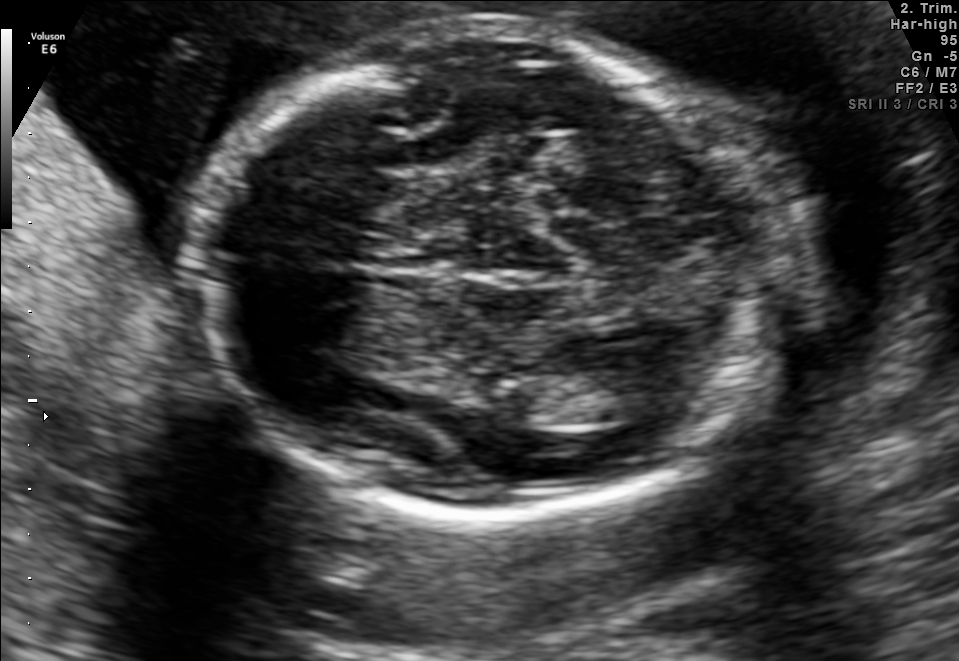
In this fetal brain, trans-thalamic plane, give the bounding box of the lateral ventricle.

[559,363,678,431]